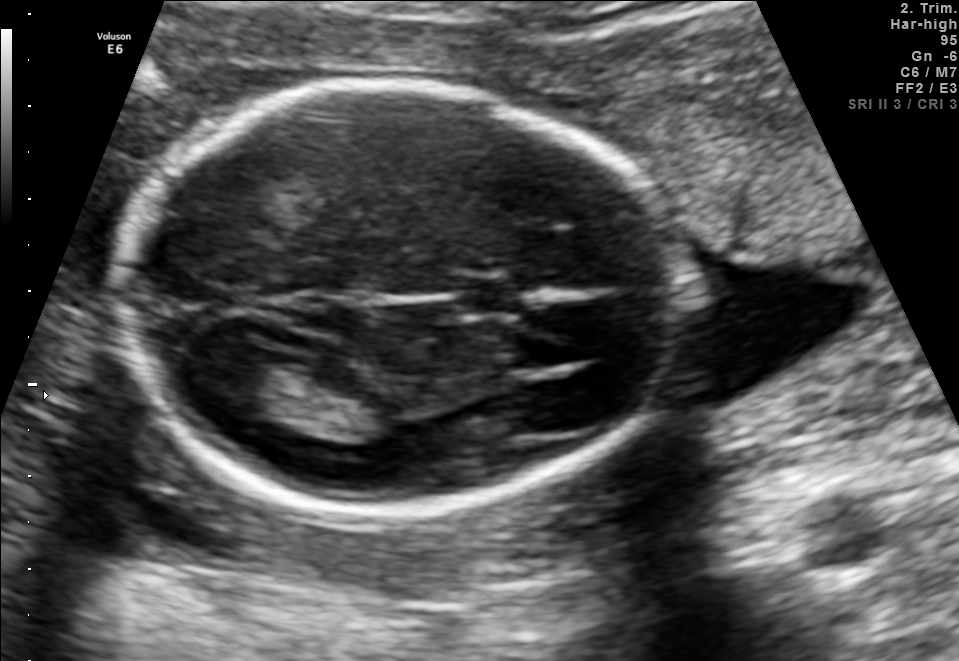
Fetal brain, trans-thalamic plane. Locate the cavum septum pellucidum.

CSP: [453,278,522,313]